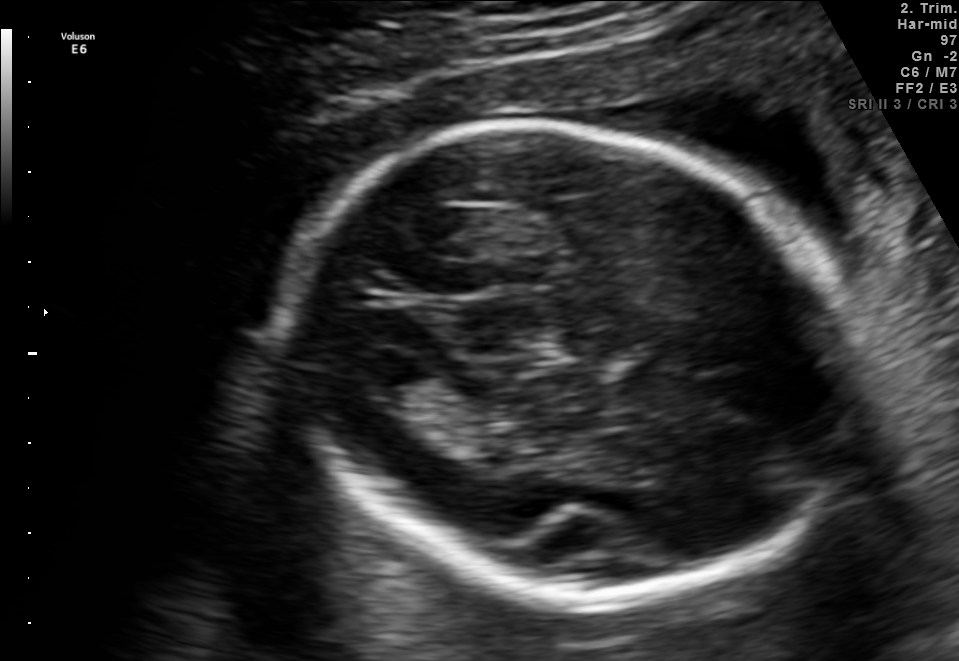
In this fetal brain, trans-thalamic plane, give the bounding box of the lateral ventricle.

[345,324,437,414]